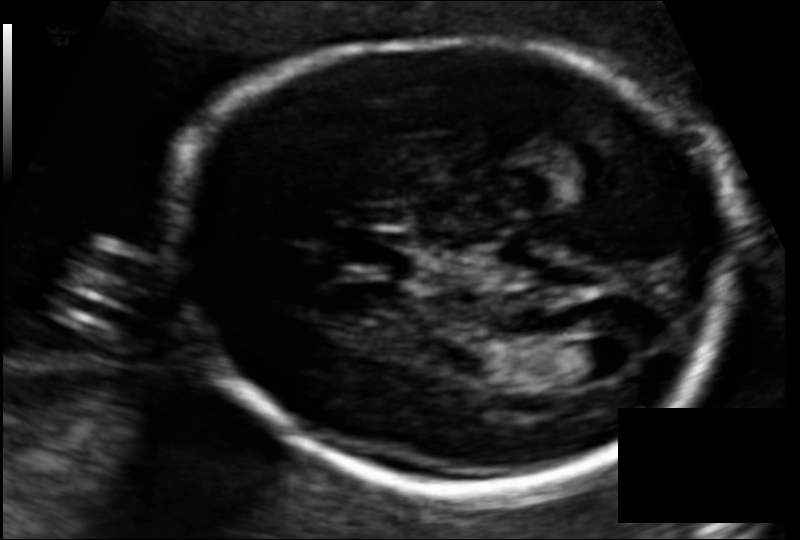
In this fetal head ultrasound, give the bounding box of the fetal head. Image width: 86.4 mm.

[164,40,729,487]